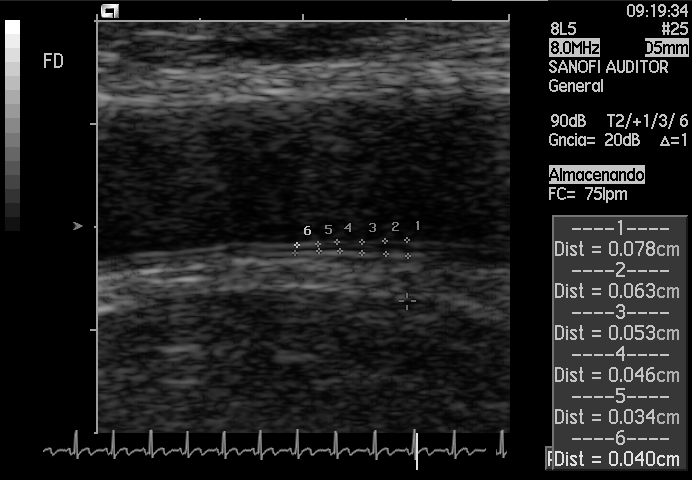
Classify this ultrasound image as one of these — fetal abdomen, fetal brain, fetal femur, fetal thorax, maternal cervix, or other. If it's fetal brain and one of the three standard brain planes (trans-thalamic, trans-cerebellum, trans-ventricular), name which.

Other